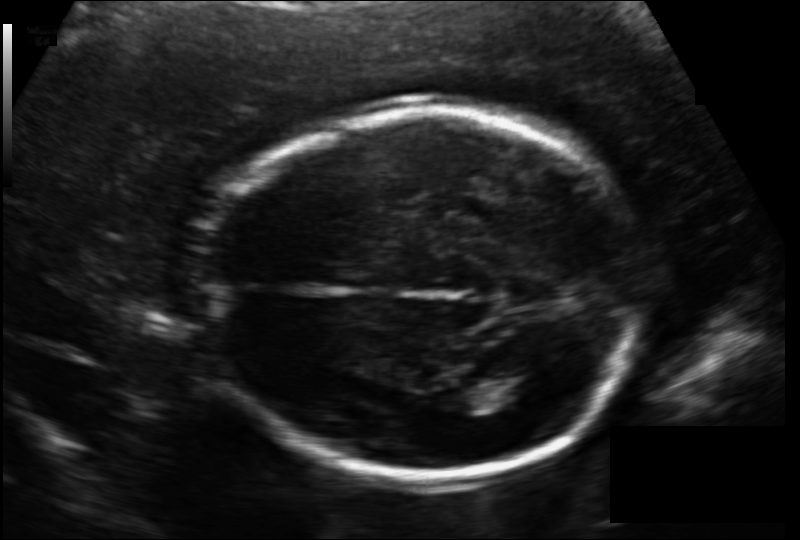
Estimate the fetal head circumference from this 2D ultrasound. Image width: 106.6 mm.

Head circumference: 177.0 mm.